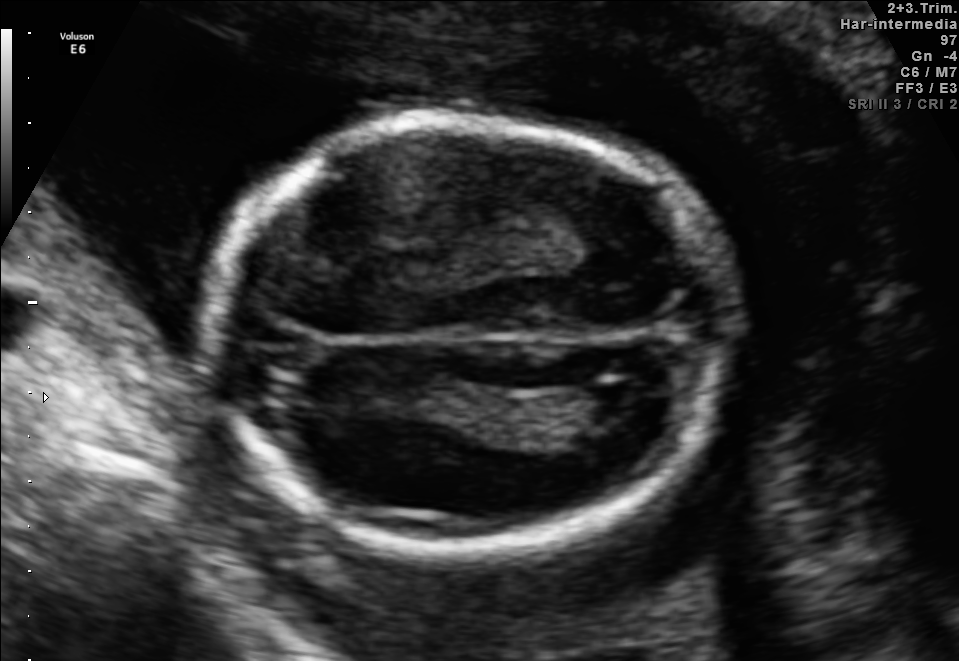
Fetal brain, trans-ventricular plane. Where is the fetal head?

Head bounding box: [191,108,748,559]